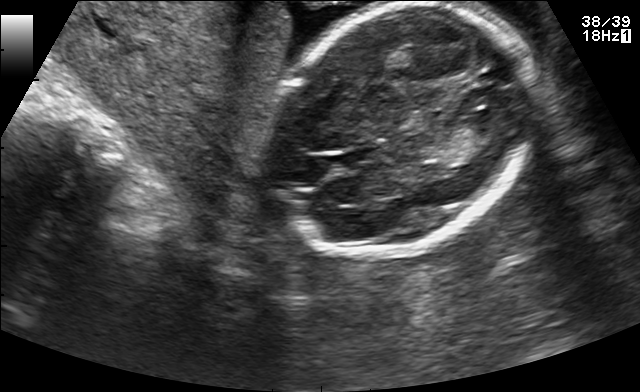
Fetal brain, trans-thalamic plane. Locate the fetal head.

Head: [272,4,532,255]